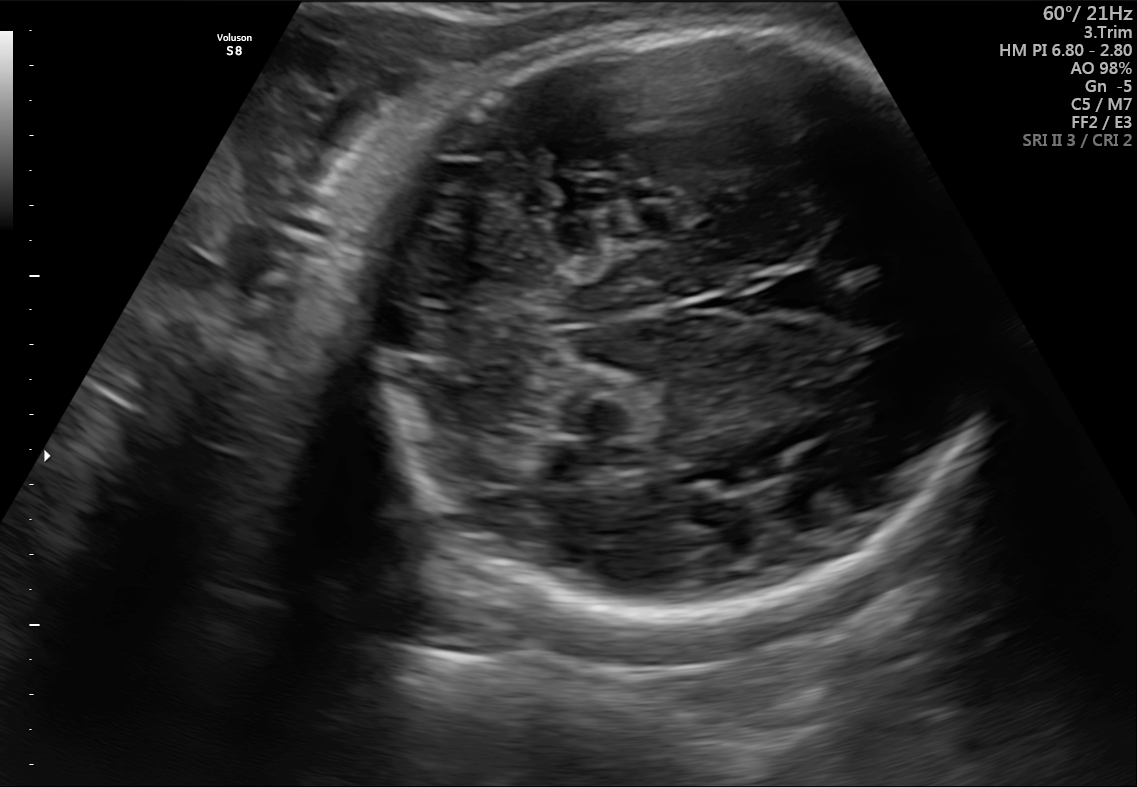
Fetal brain, trans-cerebellum plane. Locate the fetal head.

Head: [318,27,973,617]